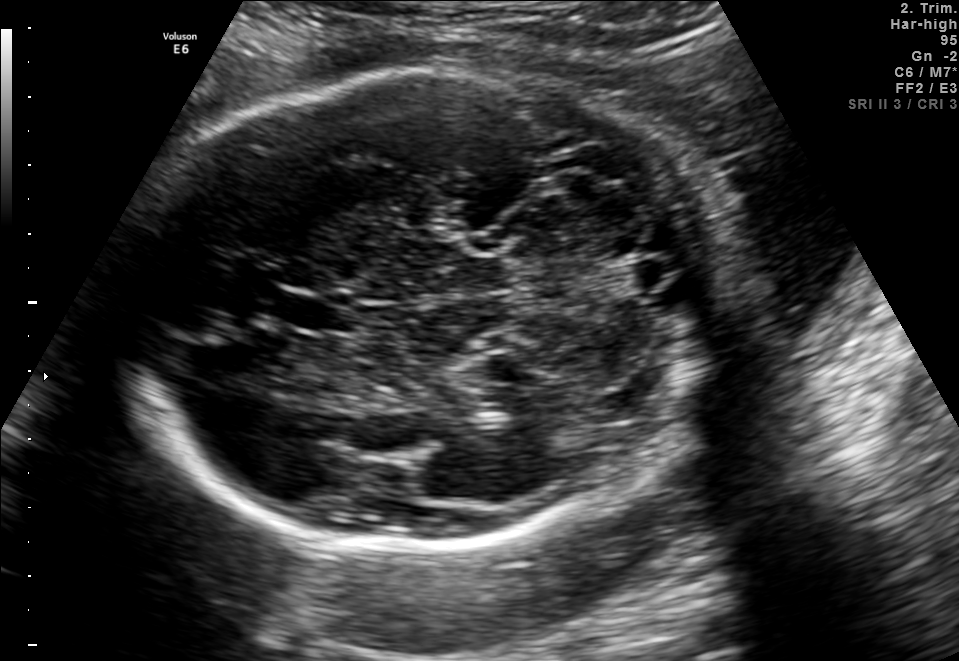
Fetal brain, trans-cerebellum plane. Where is the cavum septum pellucidum?

CSP bounding box: [269,283,353,342]